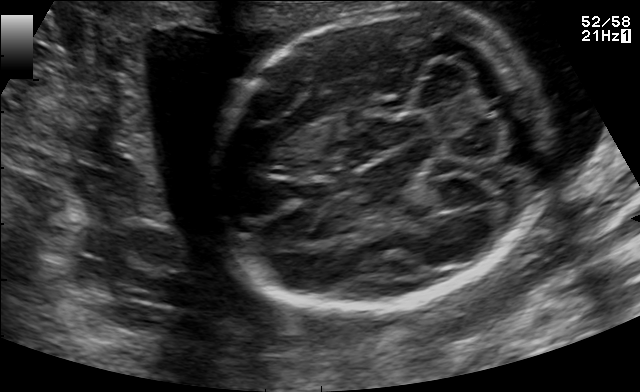
In this fetal brain, trans-cerebellum plane, give the bounding box of the fetal head.

[220,9,537,311]